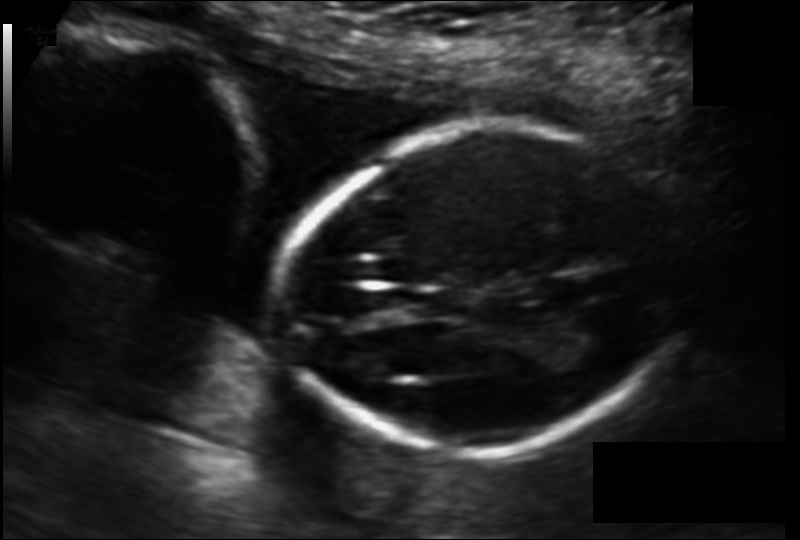
In this fetal head ultrasound, give the bounding box of the fetal head. Image width: 102.9 mm.

[274,123,676,453]